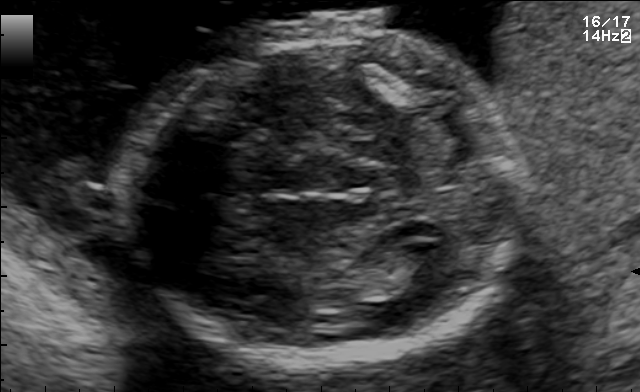
Fetal brain, trans-thalamic plane. Locate the fetal head.

Head: [121,23,519,361]